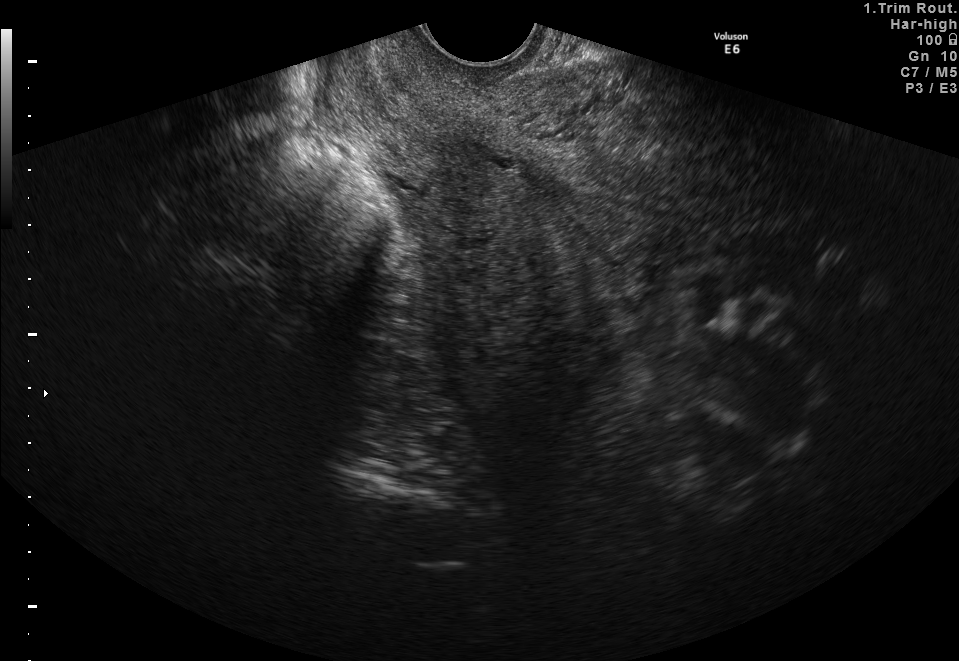
Identify the standard plane in this ultrasound image: fetal abdomen, fetal brain, fetal femur, fetal thorax, maternal cervix, or other. If it's fetal brain and one of the three standard brain planes (trans-thalamic, trans-cerebellum, trans-ventricular), name which.

Maternal cervix